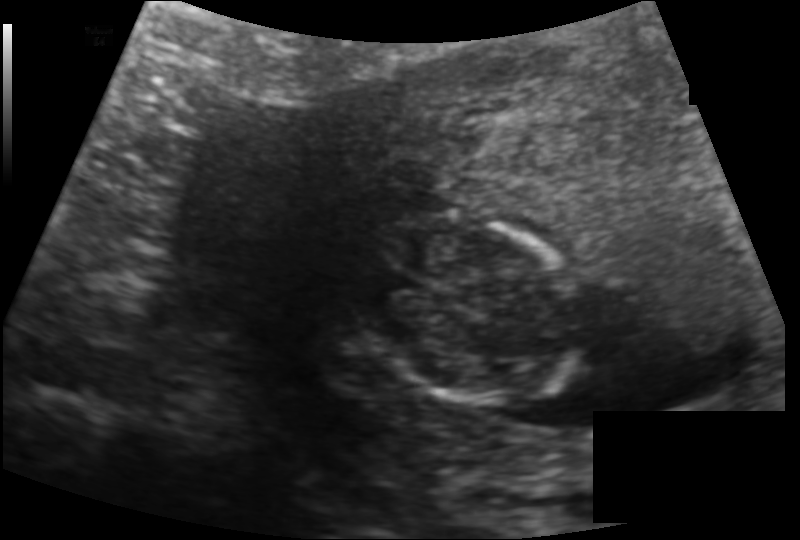
What is the fetal head circumference? Image width is 102.6 mm.

87.0 mm